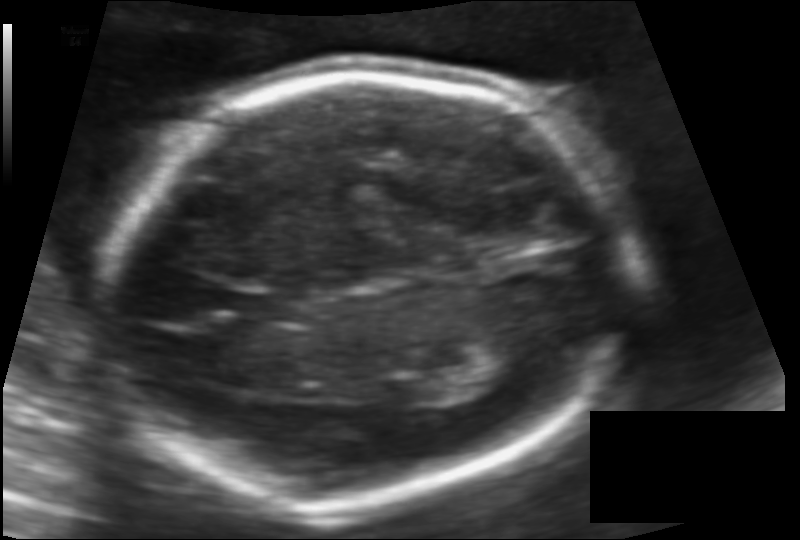
Estimate the fetal head circumference from this 2D ultrasound. Image width: 93.5 mm.

Head circumference: 181.8 mm.